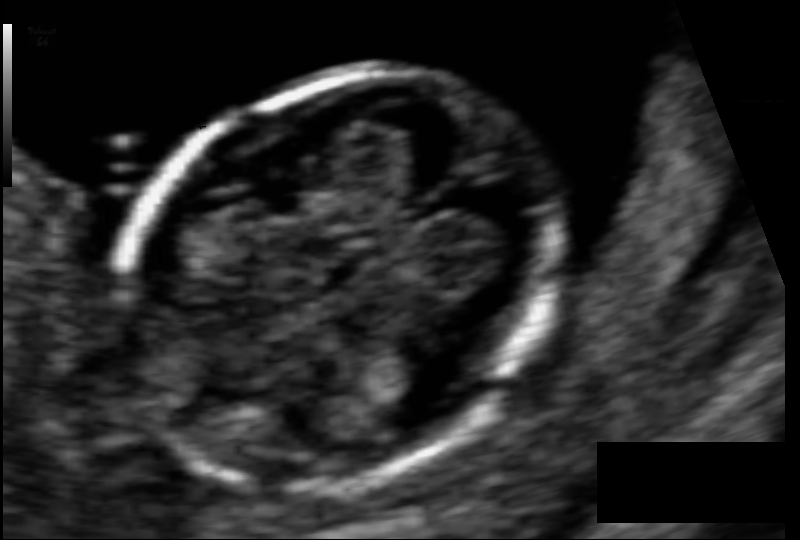
Fetal head ultrasound. Image width: 48.5 mm. Locate the fetal head and, if visible, the cavum septum pellucidum (CSP) and lateral ventricle (LV). Give bounding boxes as [x1,y1,x2,y2].

Head: [114,74,564,481]